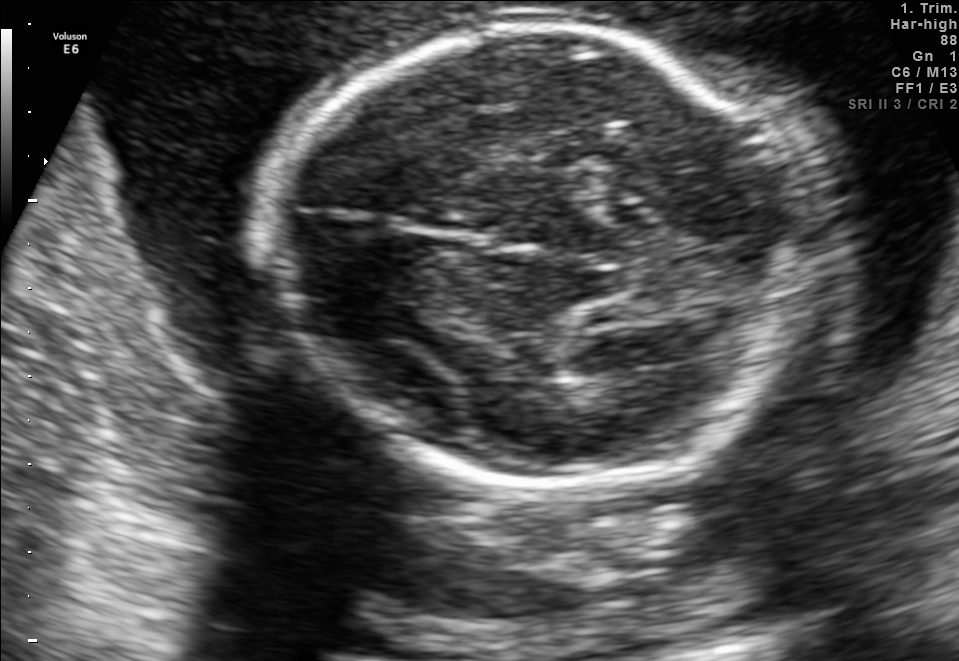
This is a 2D ultrasound frame. Does it show fetal abdomen, fetal brain, fetal femur, fetal thorax, maternal cervix, or other? If it's fetal brain and one of the three standard brain planes (trans-thalamic, trans-cerebellum, trans-ventricular), name which.

Fetal brain (trans-thalamic plane)